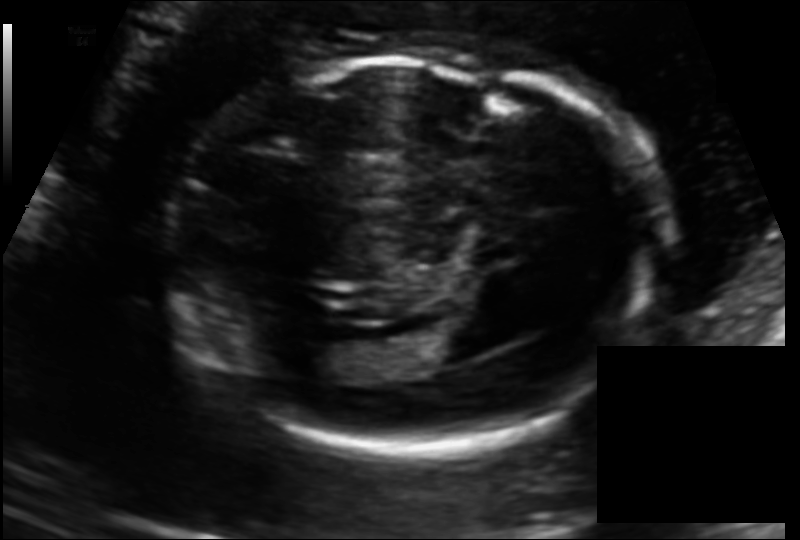
Estimate the fetal head circumference from this 2D ultrasound. Image width: 100.0 mm.

Head circumference: 176.8 mm.